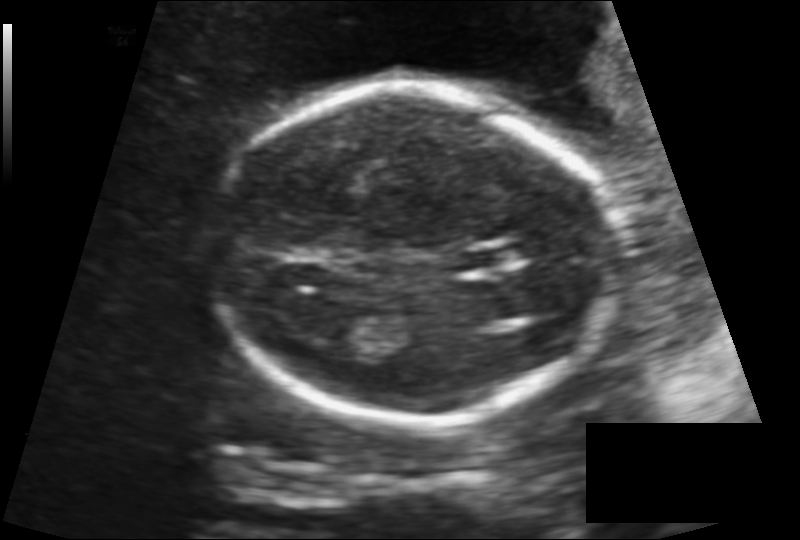
Fetal head ultrasound. Image width: 110.1 mm. Locate the fetal head and, if visible, the cavum septum pellucidum (CSP) and lateral ventricle (LV). Give bounding boxes as [x1,y1,x2,y2].

Head: [215,89,616,426]
CSP: [456,241,522,275]
Lateral ventricle: [314,299,376,346]